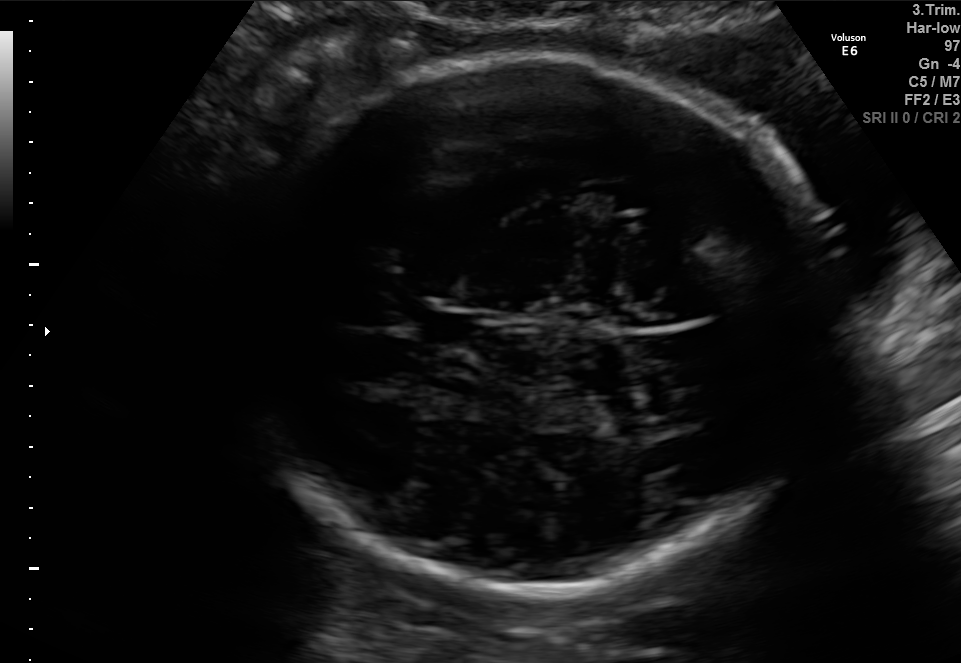
In this fetal brain, trans-thalamic plane, give bounding boxes for the head outline, cavum septum pellucidum (CSP), and lateral ventricle (LV), where visible.

Head: [223,60,828,591]
CSP: [422,314,475,344]